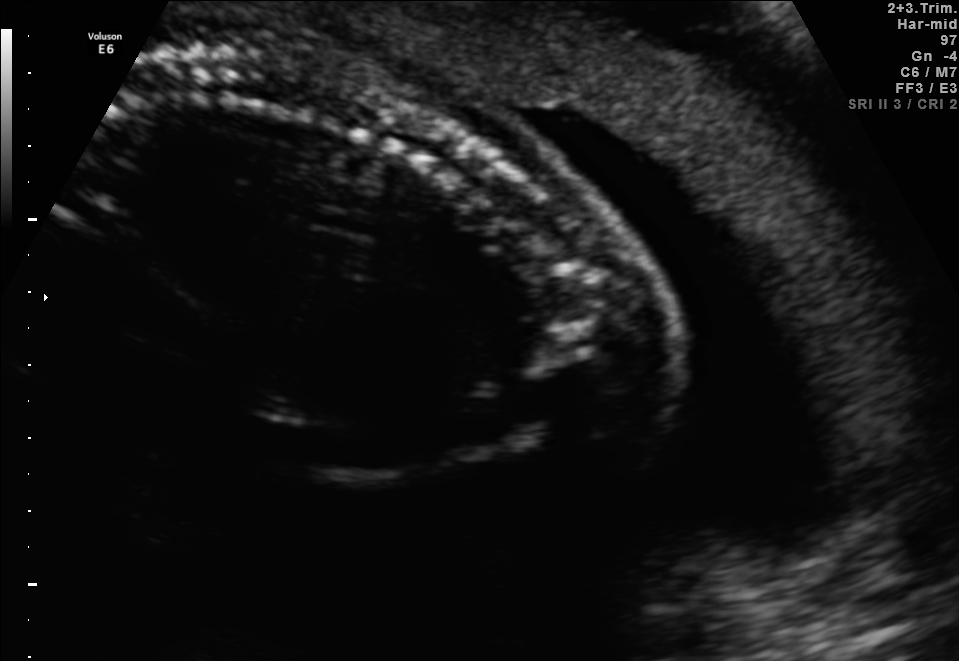
This is a 2D ultrasound frame. Does it show fetal abdomen, fetal brain, fetal femur, fetal thorax, maternal cervix, or other? If it's fetal brain and one of the three standard brain planes (trans-thalamic, trans-cerebellum, trans-ventricular), name which.

Other